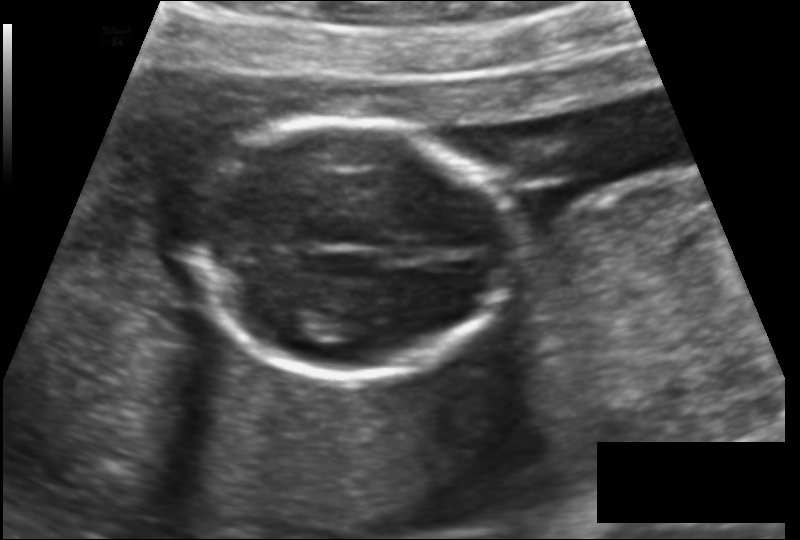
From this fetal ultrasound, estimate the head circumference (image width 109.0 mm).

Head circumference: 126.2 mm.